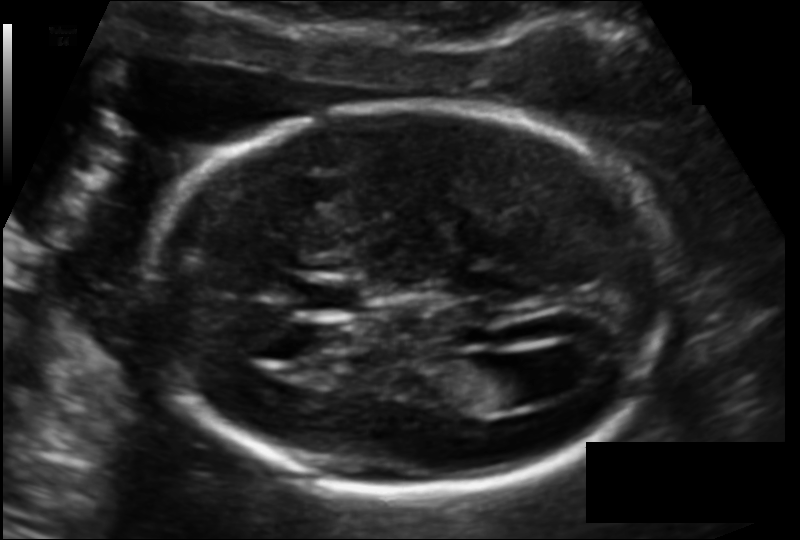
Fetal head ultrasound. Image width: 94.5 mm. Where is the fetal head?

Head bounding box: [147,105,668,491]